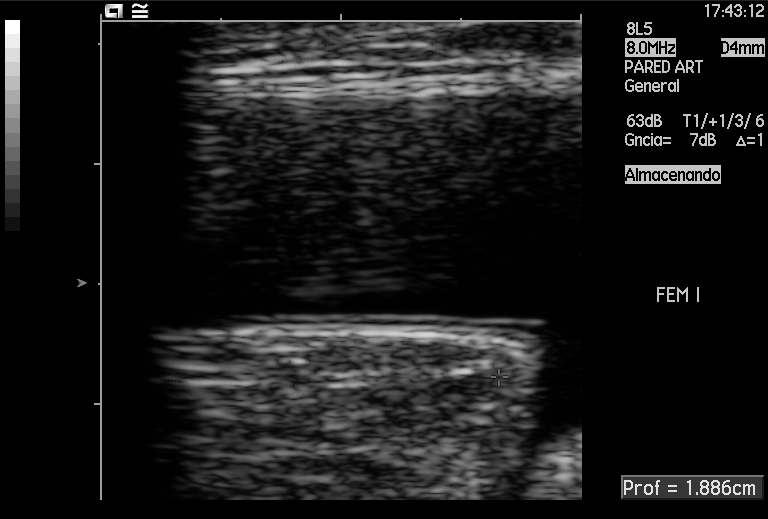
This is a 2D ultrasound frame. Does it show fetal abdomen, fetal brain, fetal femur, fetal thorax, maternal cervix, or other? If it's fetal brain and one of the three standard brain planes (trans-thalamic, trans-cerebellum, trans-ventricular), name which.

Other